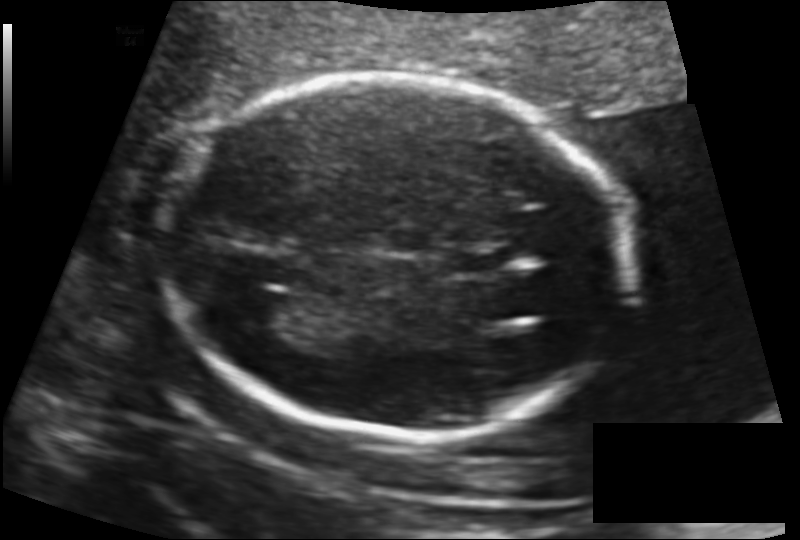
Measure the fetal head circumference shown in this ultrasound image. Image width: 104.1 mm.

Head circumference: 175.8 mm.